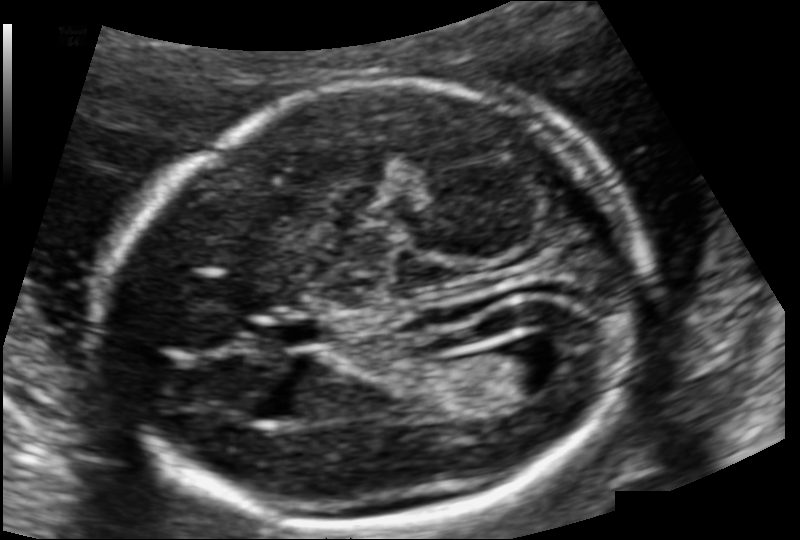
What is the fetal head circumference? Image width is 89.0 mm.

176.7 mm